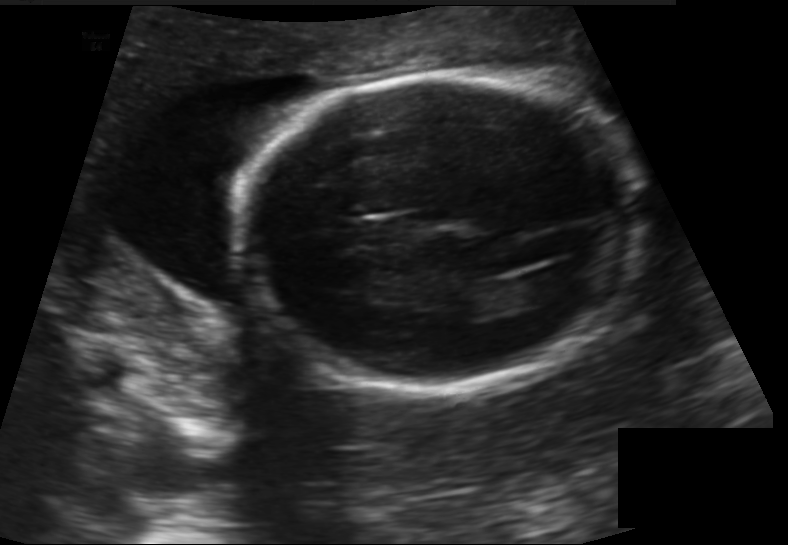
Fetal head ultrasound. Image width: 122.2 mm. Give [x1,y1,x2,y2] bounding boxes for each visible structure among: fetal head, CSP, LV.

Head: [237,73,633,387]
Lateral ventricle: [517,259,589,308]